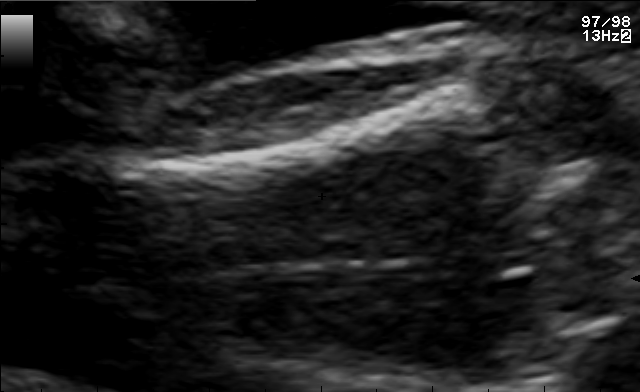
Identify the standard plane in this ultrasound image: fetal abdomen, fetal brain, fetal femur, fetal thorax, maternal cervix, or other. If it's fetal brain and one of the three standard brain planes (trans-thalamic, trans-cerebellum, trans-ventricular), name which.

Fetal femur